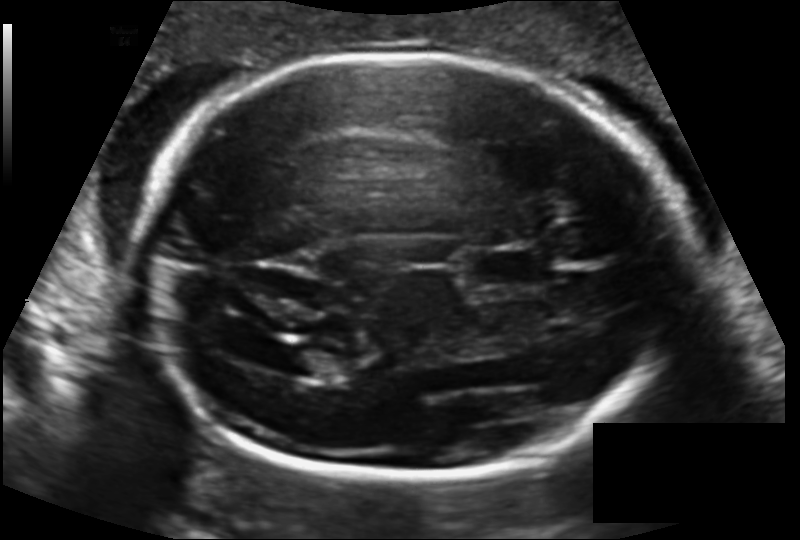
Estimate the fetal head circumference from this 2D ultrasound. Image width: 112.0 mm.

Head circumference: 219.8 mm.